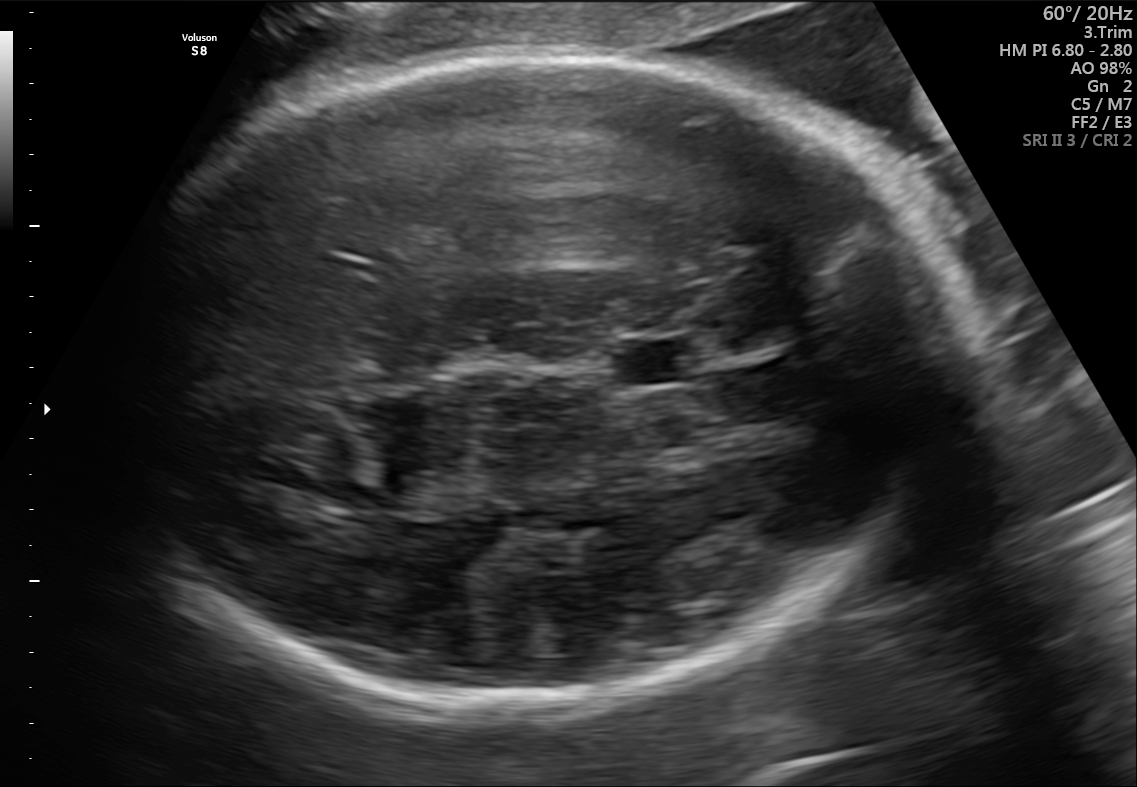
In this fetal brain, trans-thalamic plane, give the bounding box of the fetal head.

[106,54,951,702]